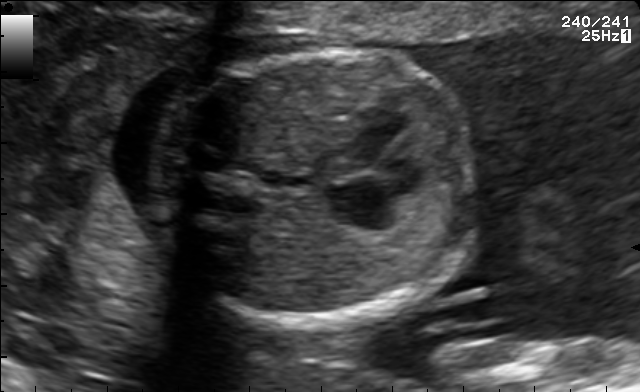
This is a 2D ultrasound frame. Does it show fetal abdomen, fetal brain, fetal femur, fetal thorax, maternal cervix, or other? If it's fetal brain and one of the three standard brain planes (trans-thalamic, trans-cerebellum, trans-ventricular), name which.

Fetal thorax